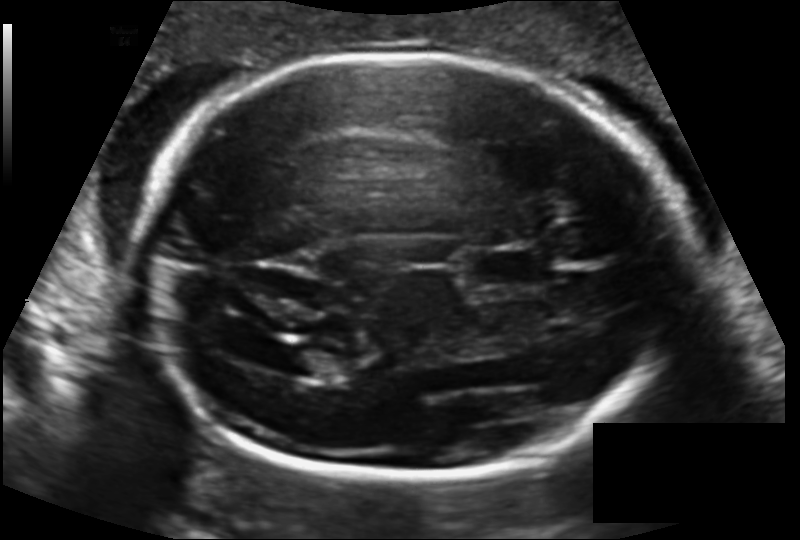
Fetal head ultrasound. Image width: 112.0 mm. Locate the fetal head.

Head: [135,53,682,479]